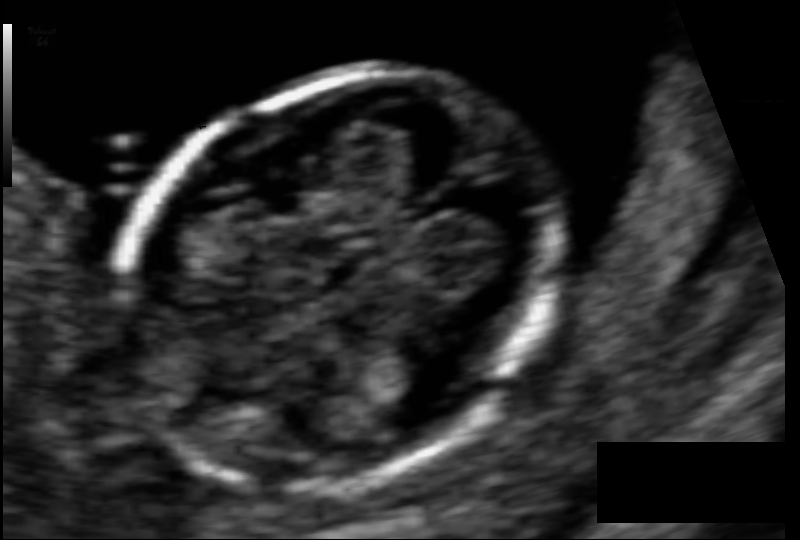
Fetal head ultrasound. Image width: 48.5 mm. Locate the fetal head.

Head: [114,74,564,481]